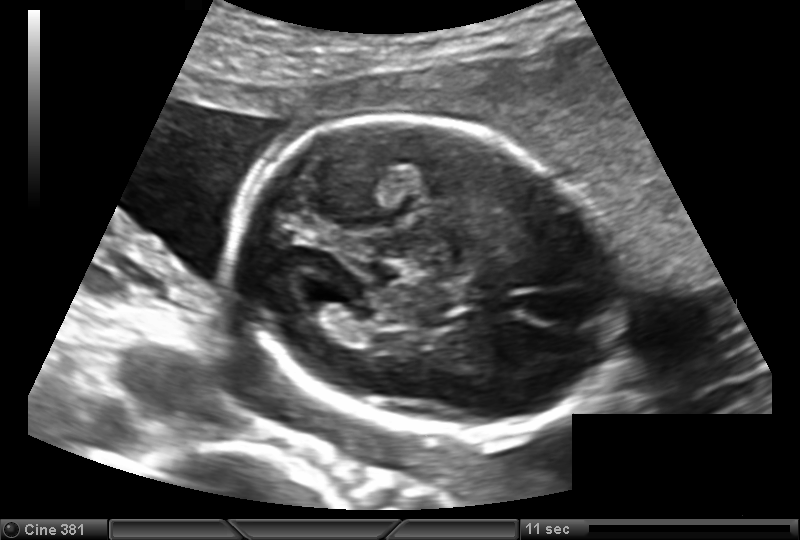
Estimate the fetal head circumference from this 2D ultrasound.

Head circumference: 161.7 mm (image width 111.0 mm).